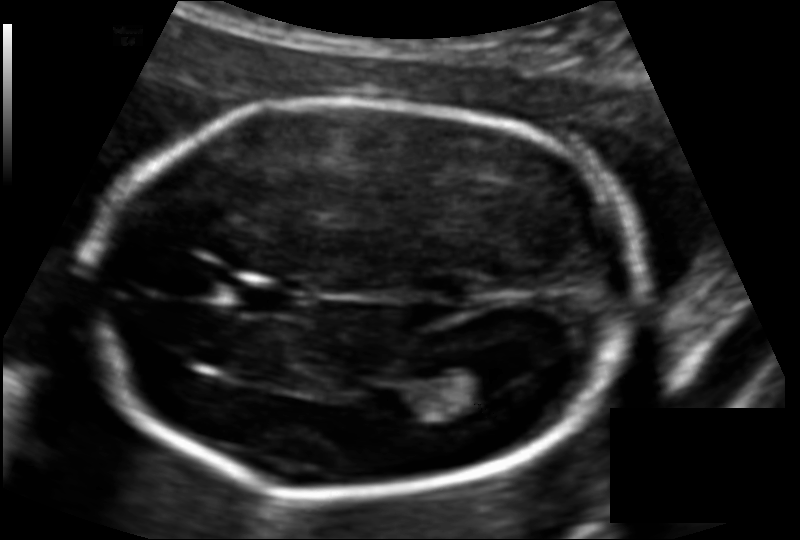
Estimate the fetal head circumference from this 2D ultrasound. Image width: 93.9 mm.

Head circumference: 179.9 mm.